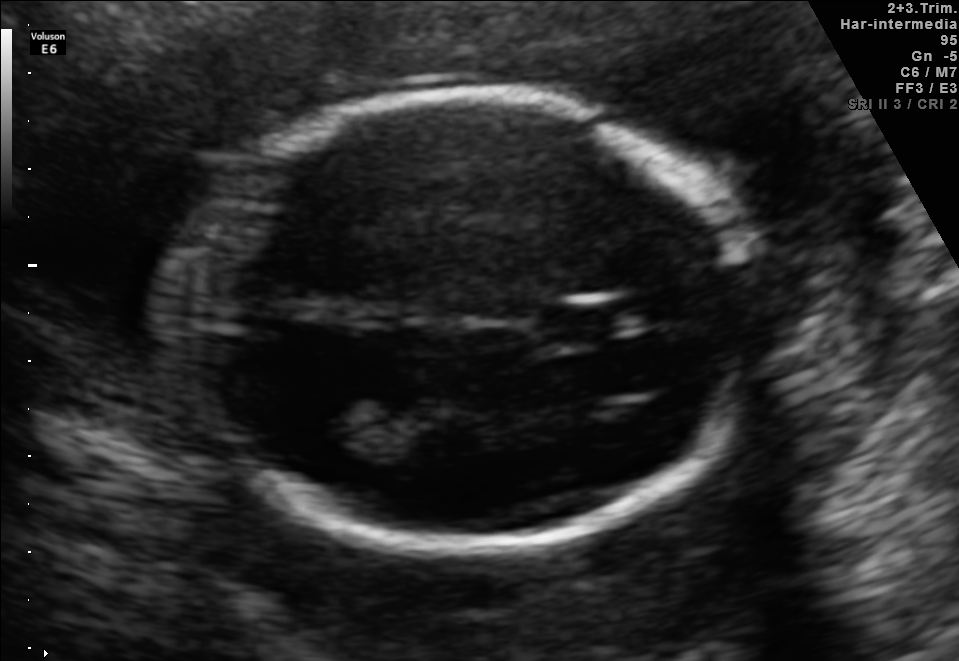
Fetal brain, trans-thalamic plane. Locate the fetal head and, if visible, the cavum septum pellucidum (CSP) and lateral ventricle (LV). Give bounding boxes as [x1,y1,x2,y2].

Head: [180,93,757,556]
CSP: [539,299,623,345]